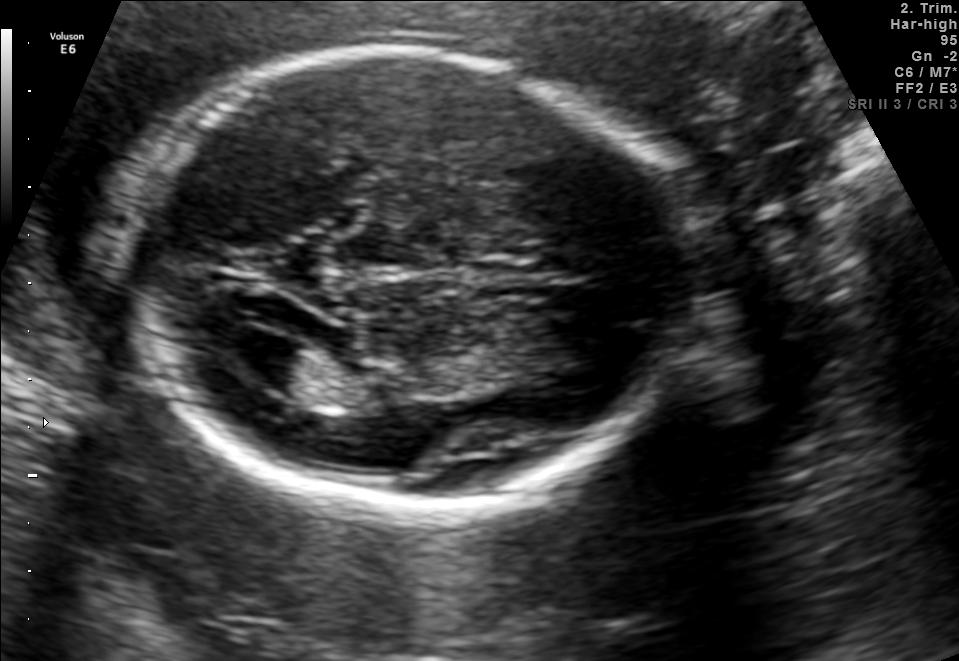
In this fetal brain, trans-ventricular plane, give the bounding box of the lateral ventricle.

[210,311,309,395]